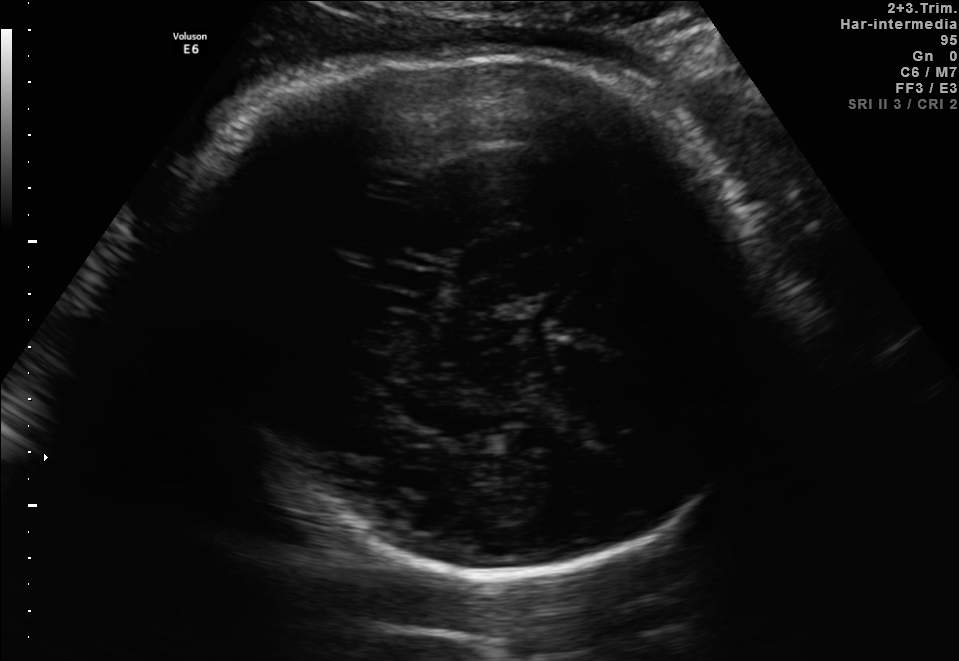
Fetal brain, trans-thalamic plane. Give [x1,y1,x2,y2] bounding boxes for each visible structure among: fetal head, CSP, LV.

Head: [220,55,767,592]